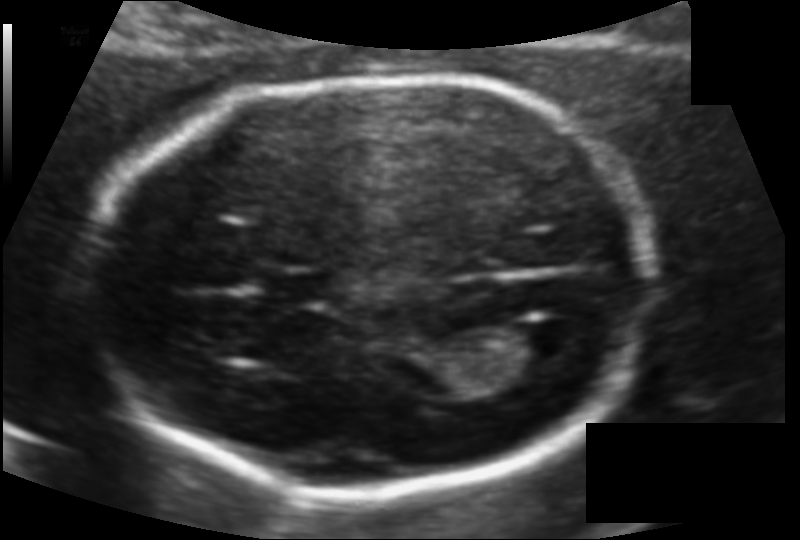
Fetal head ultrasound. Image width: 85.2 mm. Where is the fetal head?

Head bounding box: [92,77,645,489]